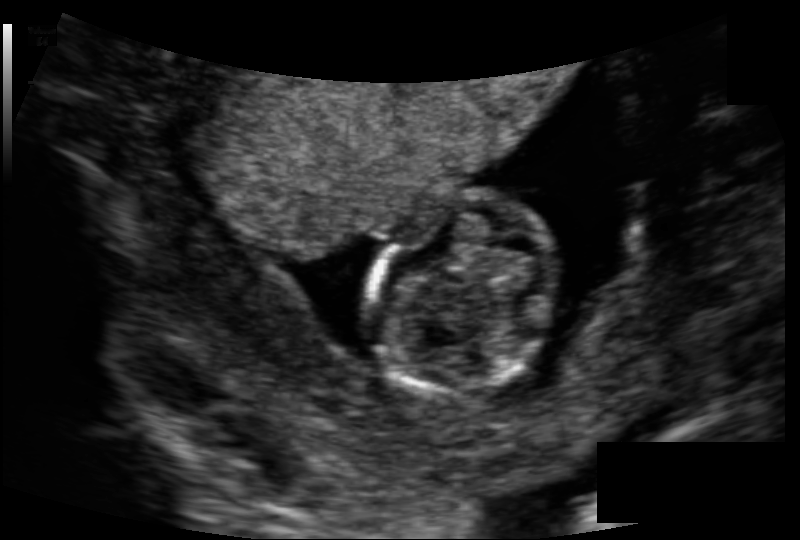
Estimate the fetal head circumference from this 2D ultrasound. Image width: 94.4 mm.

Head circumference: 75.4 mm.